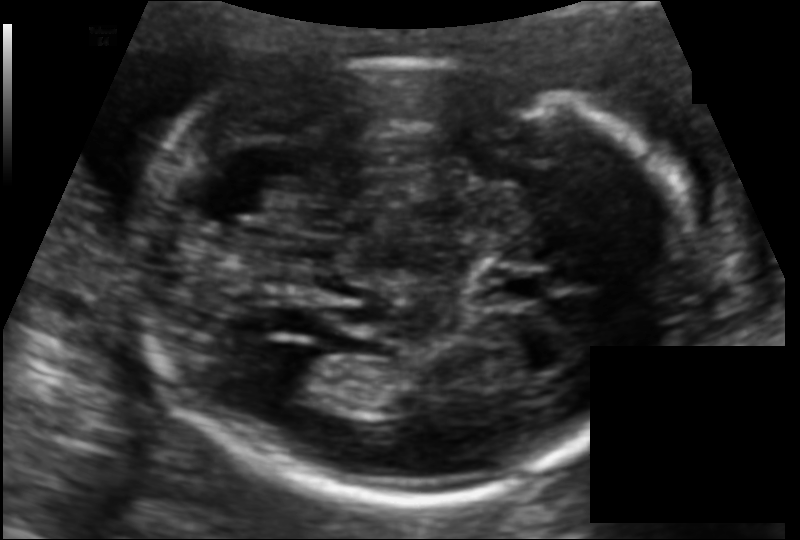
Fetal head ultrasound. Image width: 91.9 mm. Locate the fetal head and, if visible, the cavum septum pellucidum (CSP) and lateral ventricle (LV). Give bounding boxes as [x1,y1,x2,y2].

Head: [137,60,687,500]
CSP: [478,260,556,311]
Lateral ventricle: [261,347,351,412]